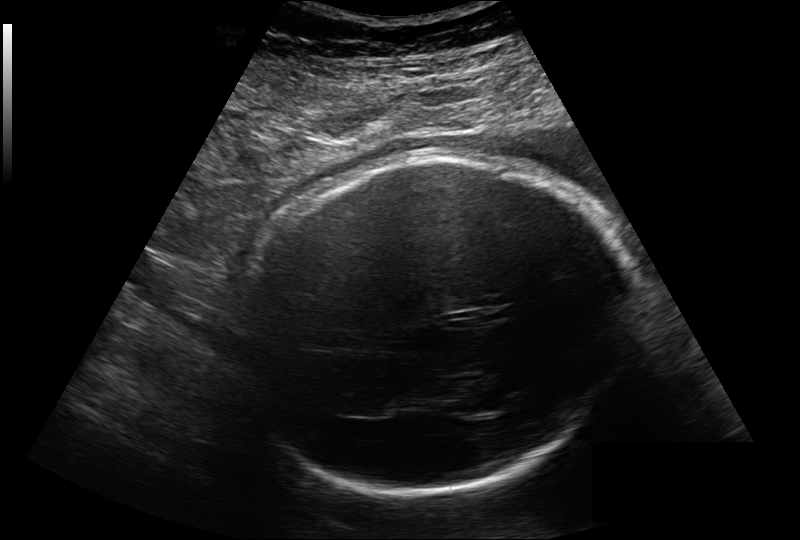
What is the fetal head circumference? Image width is 211.0 mm.

315.7 mm